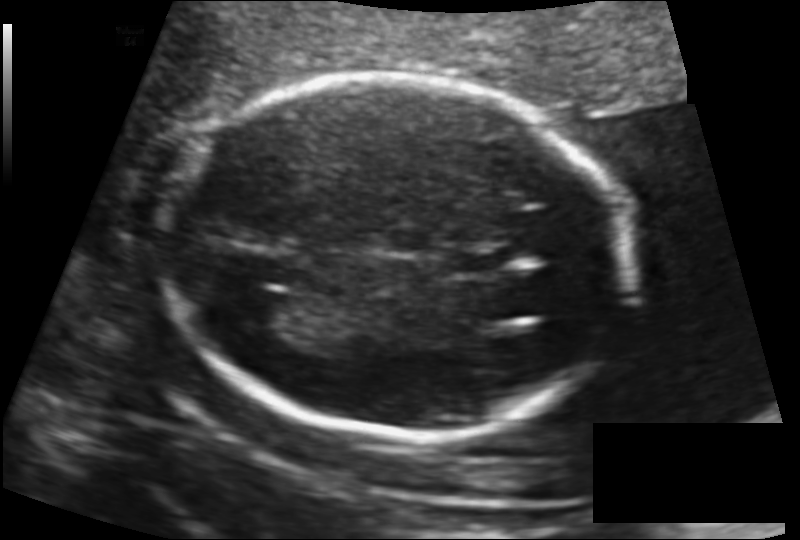
Fetal head ultrasound. Image width: 104.1 mm. Locate the lateral ventricle.

Lateral ventricle: [231,285,309,340]